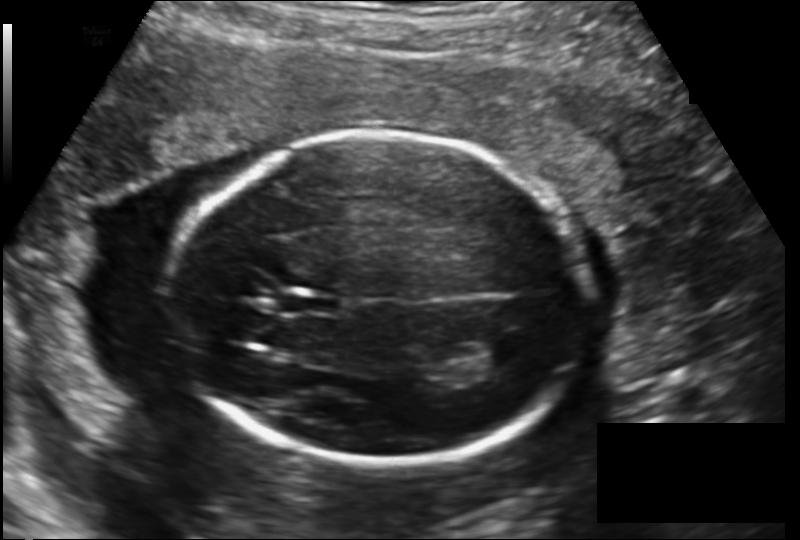
In this fetal head ultrasound, give bounding boxes for the head outline, cavum septum pellucidum (CSP), and lateral ventricle (LV), where visible. Image width: 130.6 mm.

Head: [167,133,593,464]
CSP: [280,291,335,314]
Lateral ventricle: [475,329,529,371]